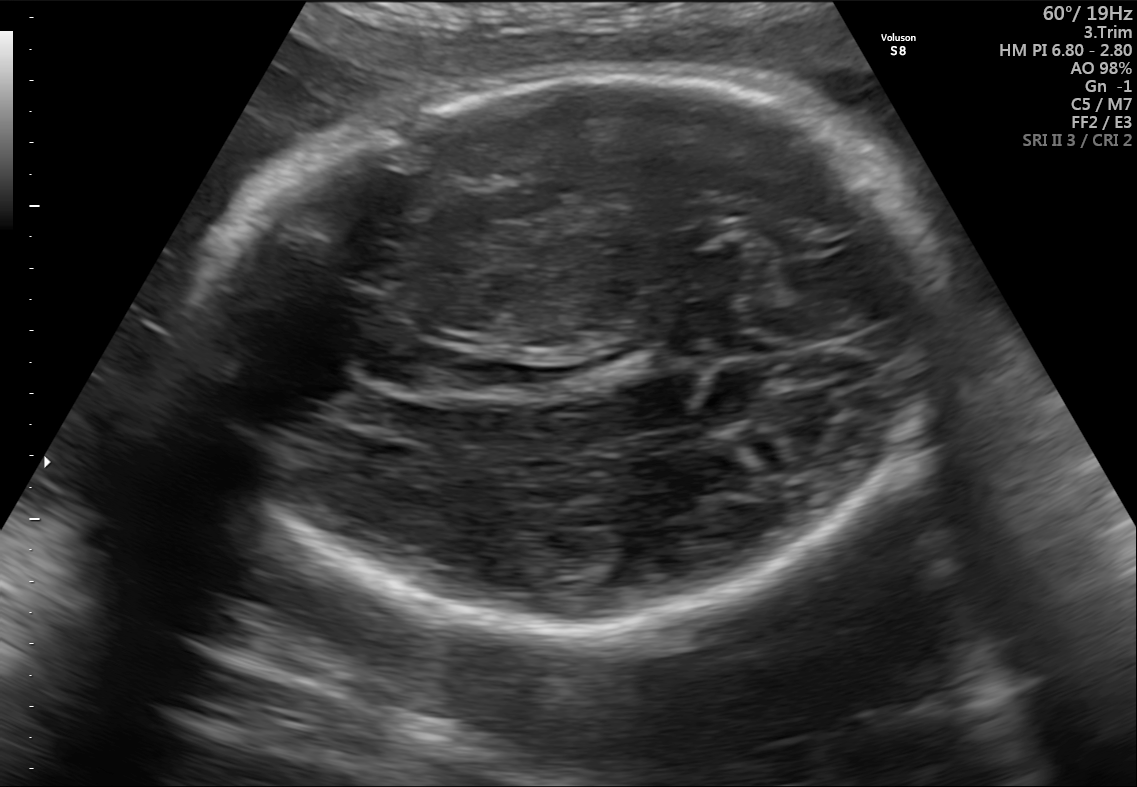
Fetal brain, trans-thalamic plane. Where is the fetal head?

Head bounding box: [219,79,953,639]